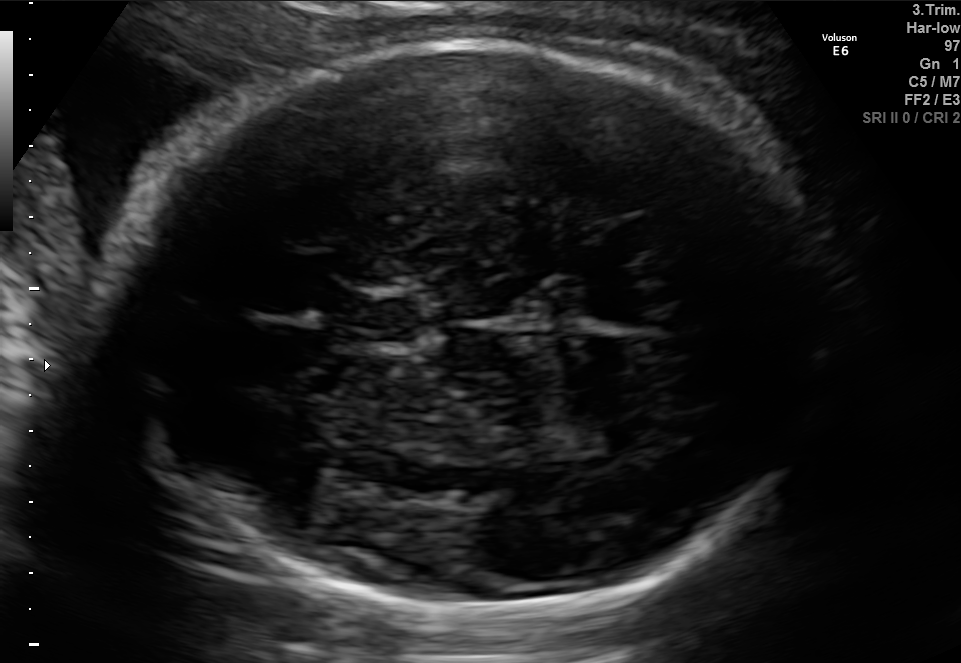
Fetal brain, trans-thalamic plane. Where is the fetal head?

Head bounding box: [106,45,821,614]